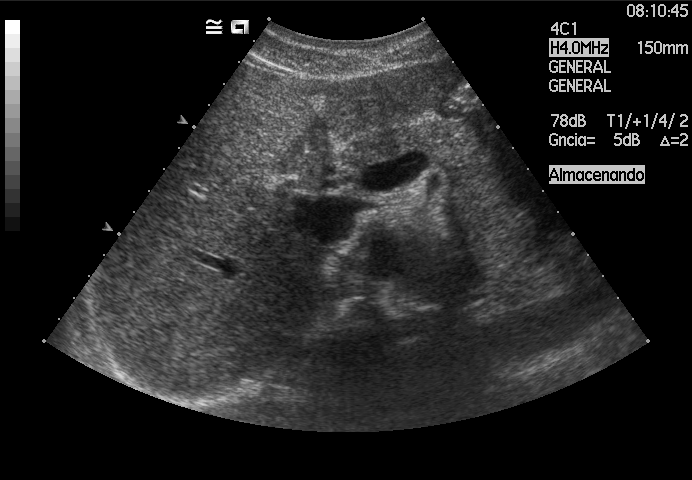
Classify this ultrasound image as one of these — fetal abdomen, fetal brain, fetal femur, fetal thorax, maternal cervix, or other. If it's fetal brain and one of the three standard brain planes (trans-thalamic, trans-cerebellum, trans-ventricular), name which.

Other